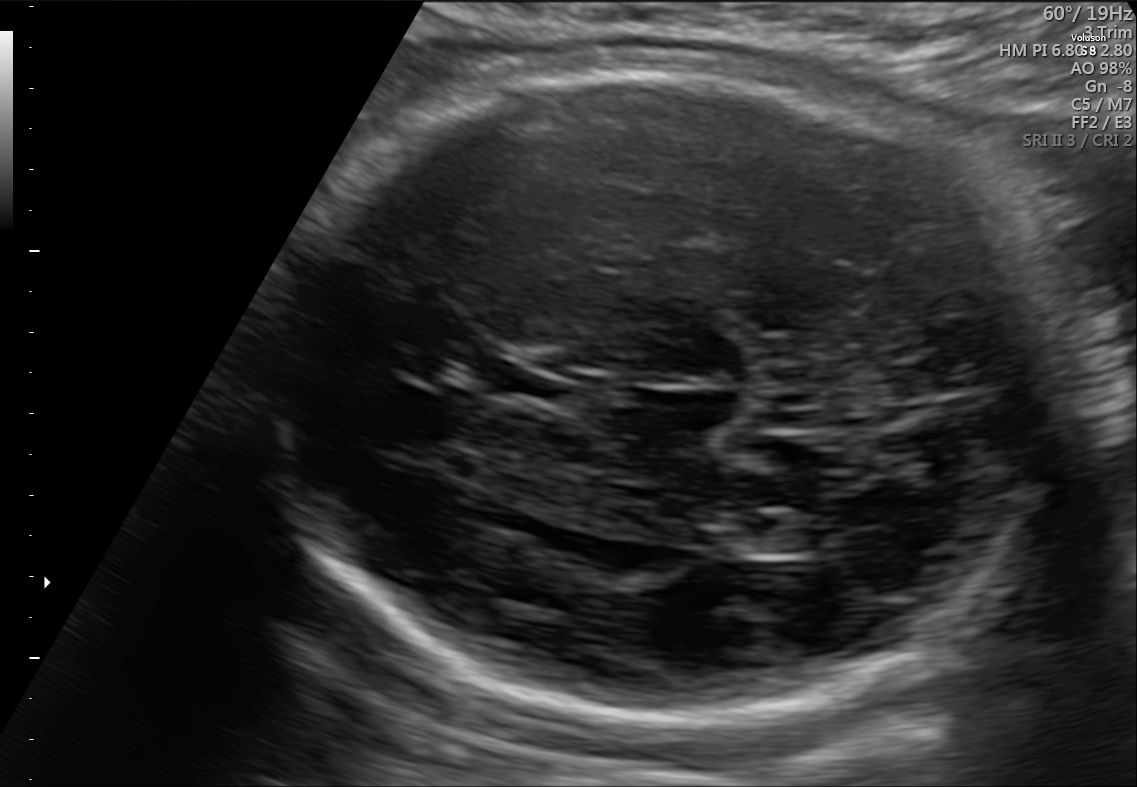
Fetal brain, trans-ventricular plane. Locate the fetal head.

Head: [260,56,1100,733]